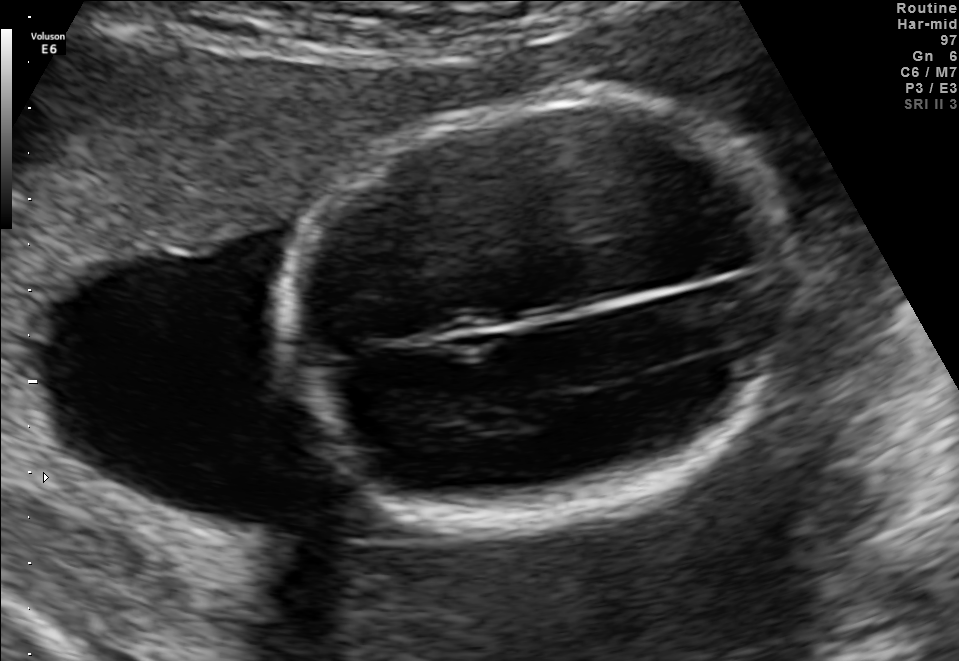
Fetal brain, trans-thalamic plane. Locate the fetal head and, if visible, the cavum septum pellucidum (CSP) and lateral ventricle (LV). Give bounding boxes as [x1,y1,x2,y2].

Head: [291,103,790,518]